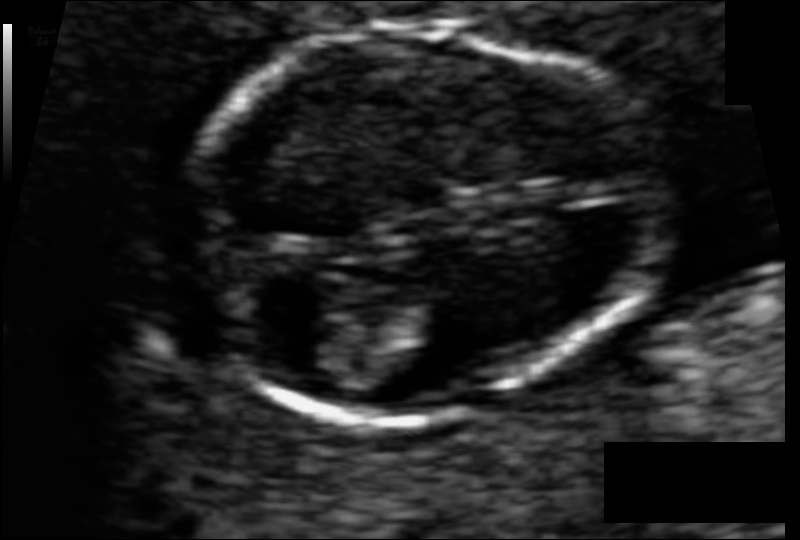
What is the fetal head circumference? Image width is 43.8 mm.

75.9 mm